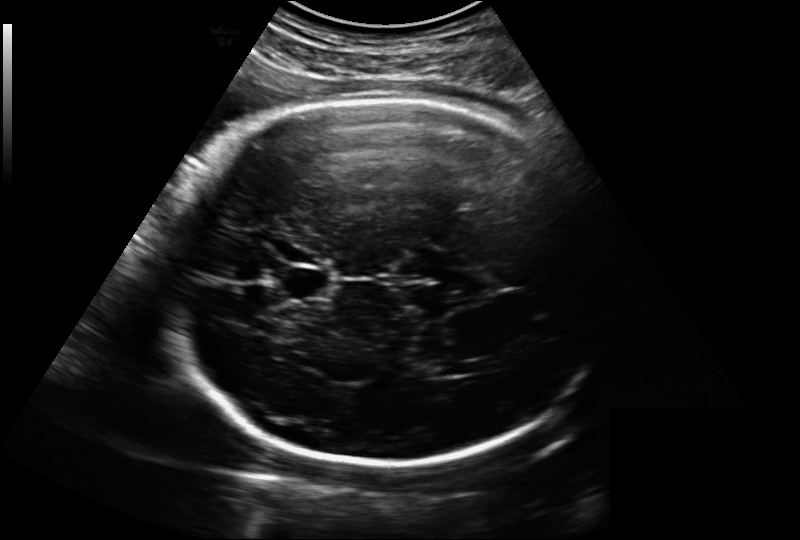
From this fetal ultrasound, estimate the head circumference (image width 176.5 mm).

Head circumference: 291.4 mm.